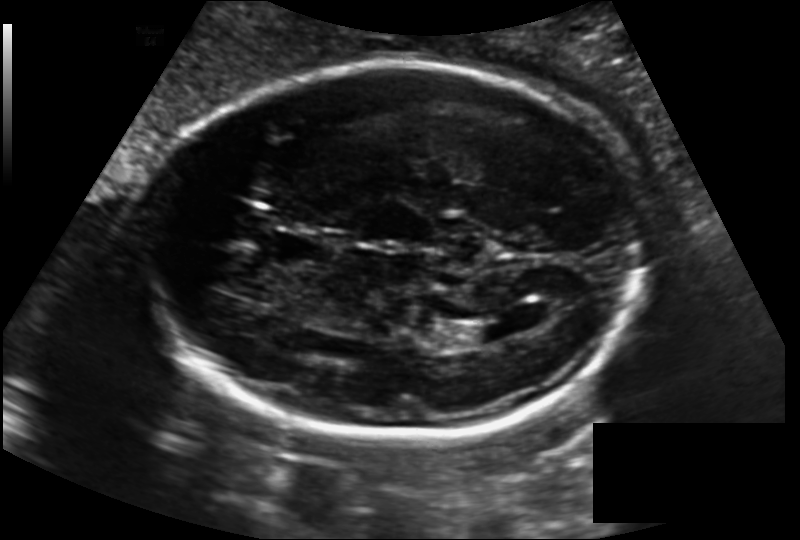
In this fetal head ultrasound, give the bounding box of the lateral ventricle. Image width: 130.6 mm.

[459,318,510,348]